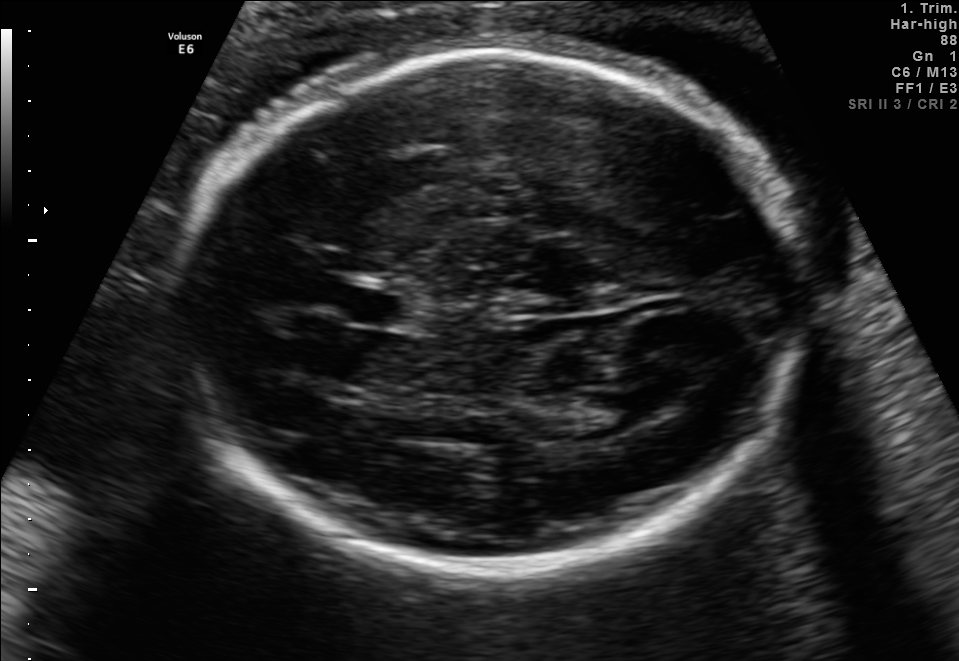
Fetal brain, trans-thalamic plane. Give [x1,y1,x2,y2] bounding boxes for each visible structure among: fetal head, CSP, LV.

Head: [180,54,819,573]
CSP: [343,286,411,328]
Lateral ventricle: [570,387,655,438]